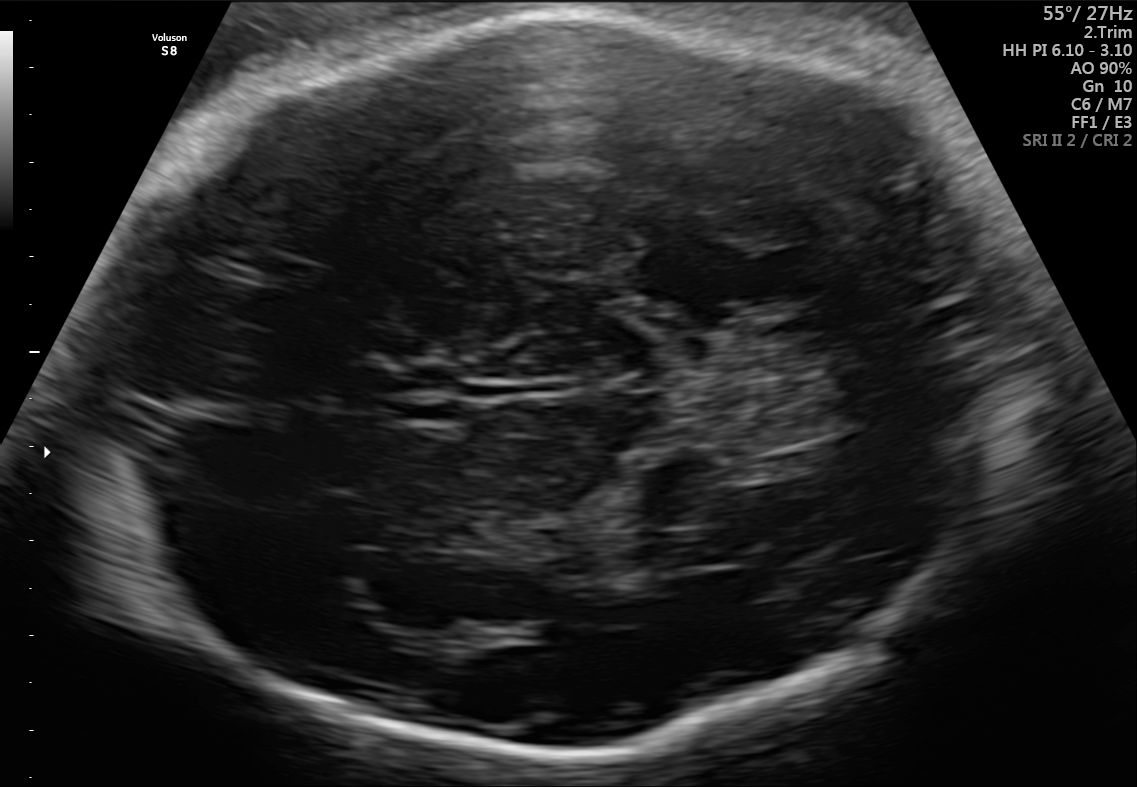
Fetal brain, trans-thalamic plane. Locate the fetal head.

Head: [91,17,1005,758]